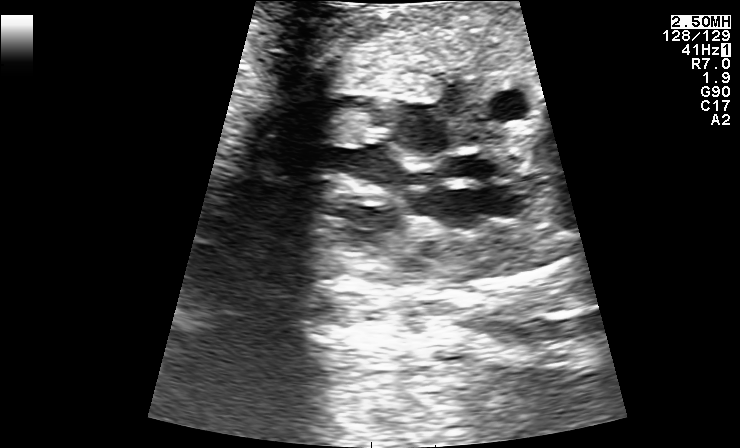
This is a 2D ultrasound frame. Does it show fetal abdomen, fetal brain, fetal femur, fetal thorax, maternal cervix, or other? If it's fetal brain and one of the three standard brain planes (trans-thalamic, trans-cerebellum, trans-ventricular), name which.

Other